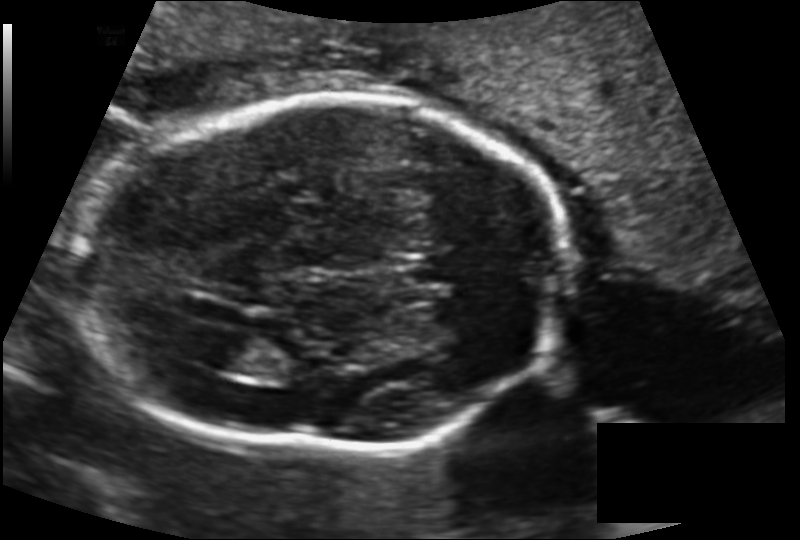
Fetal head ultrasound. Image width: 114.0 mm. Where is the lateral ventricle?

Lateral ventricle bounding box: [202,330,273,378]